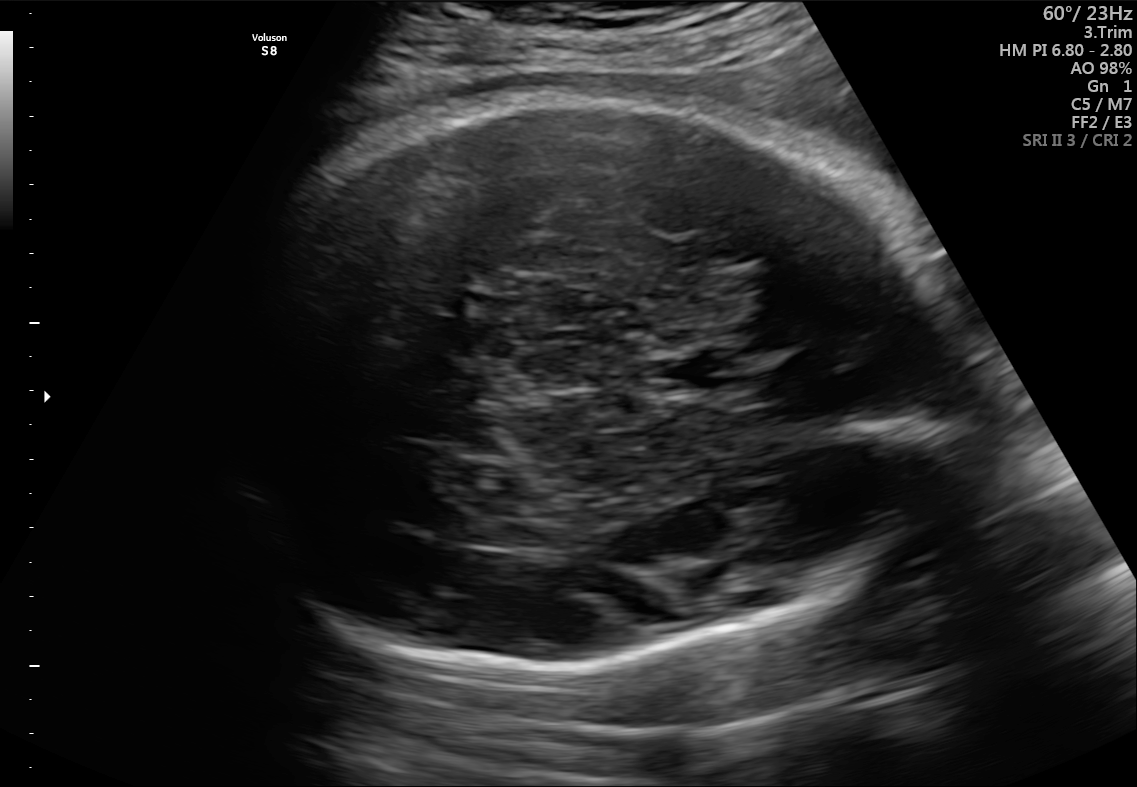
In this fetal brain, trans-thalamic plane, give bounding boxes for the head outline, cavum septum pellucidum (CSP), and lateral ventricle (LV), where visible.

Head: [215,95,941,670]
CSP: [651,350,743,396]